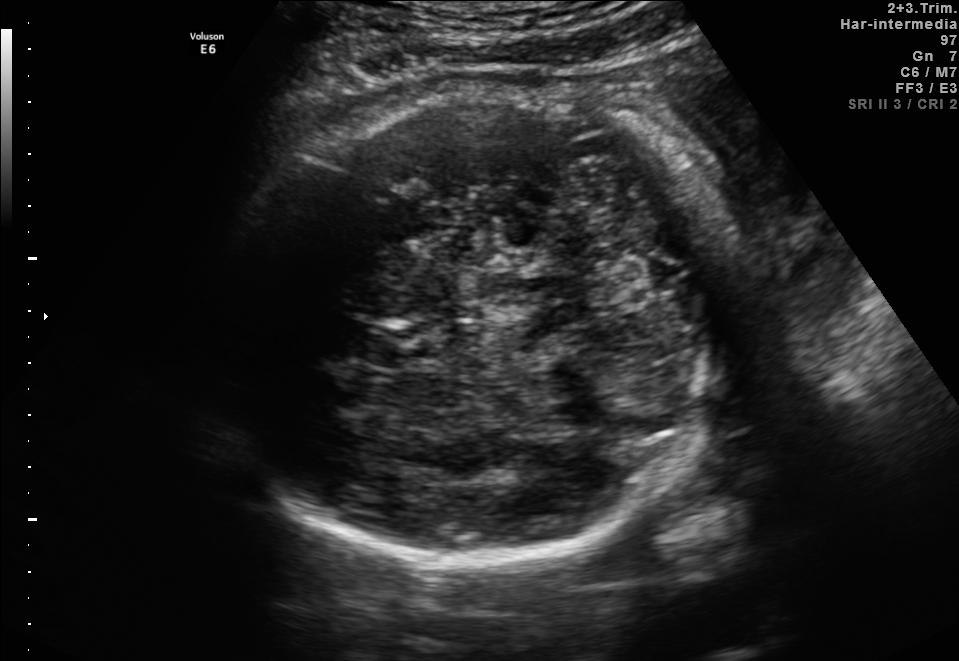
Identify the standard plane in this ultrasound image: fetal abdomen, fetal brain, fetal femur, fetal thorax, maternal cervix, or other. If it's fetal brain and one of the three standard brain planes (trans-thalamic, trans-cerebellum, trans-ventricular), name which.

Fetal brain (trans-thalamic plane)